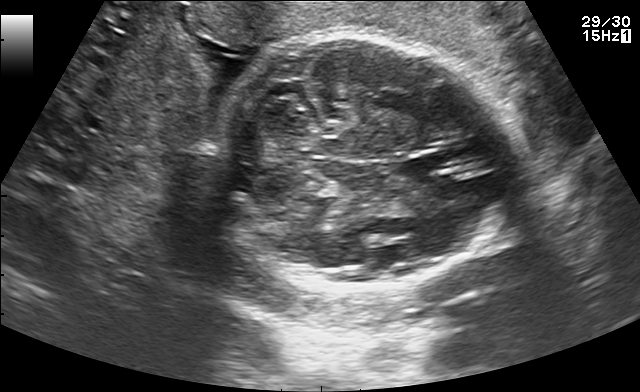
In this fetal brain, trans-cerebellum plane, give the bounding box of the fetal head.

[216,33,505,291]